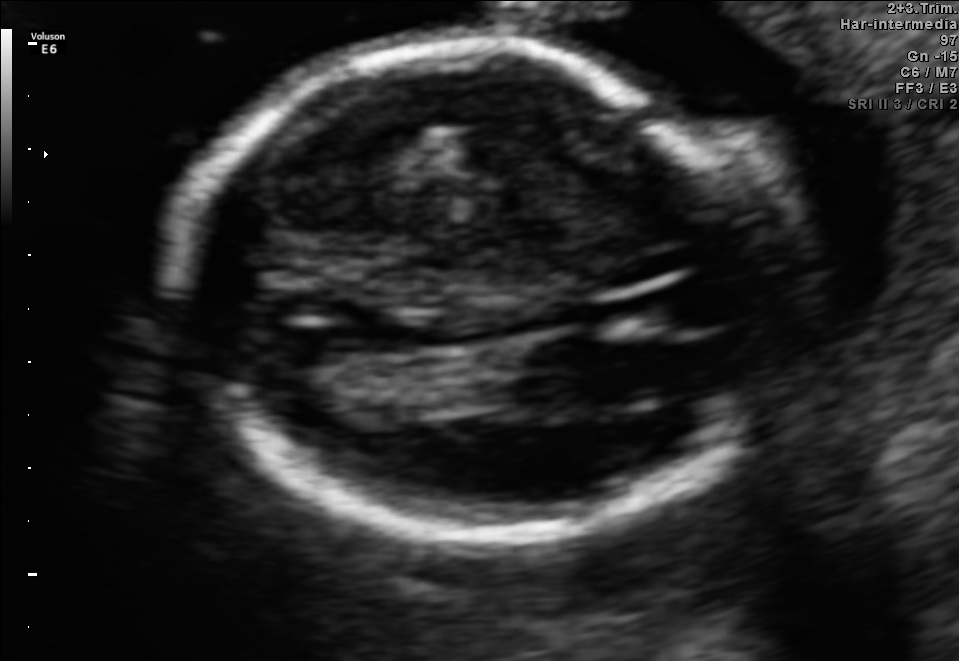
Fetal brain, trans-thalamic plane. Give [x1,y1,x2,y2] bounding boxes for each visible structure among: fetal head, CSP, LV.

Head: [169,43,764,536]